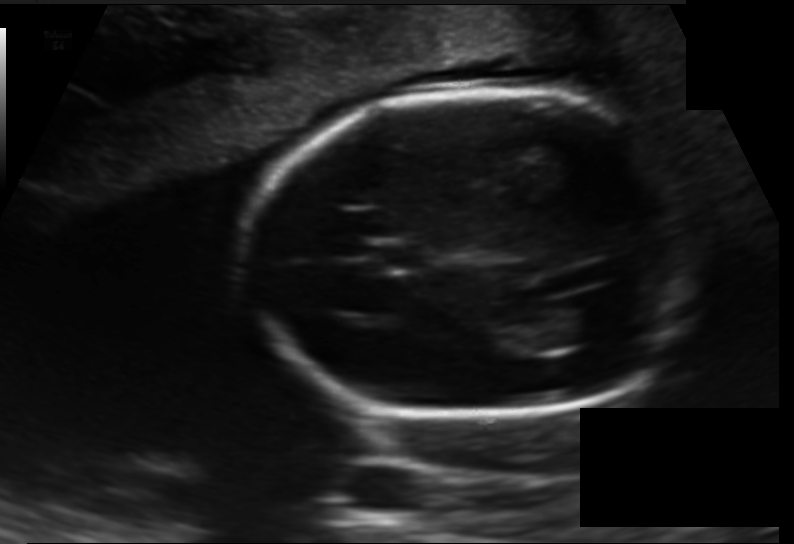
Fetal head ultrasound. Image width: 109.8 mm. Where is the lateral ventricle?

Lateral ventricle bounding box: [532,300,608,353]